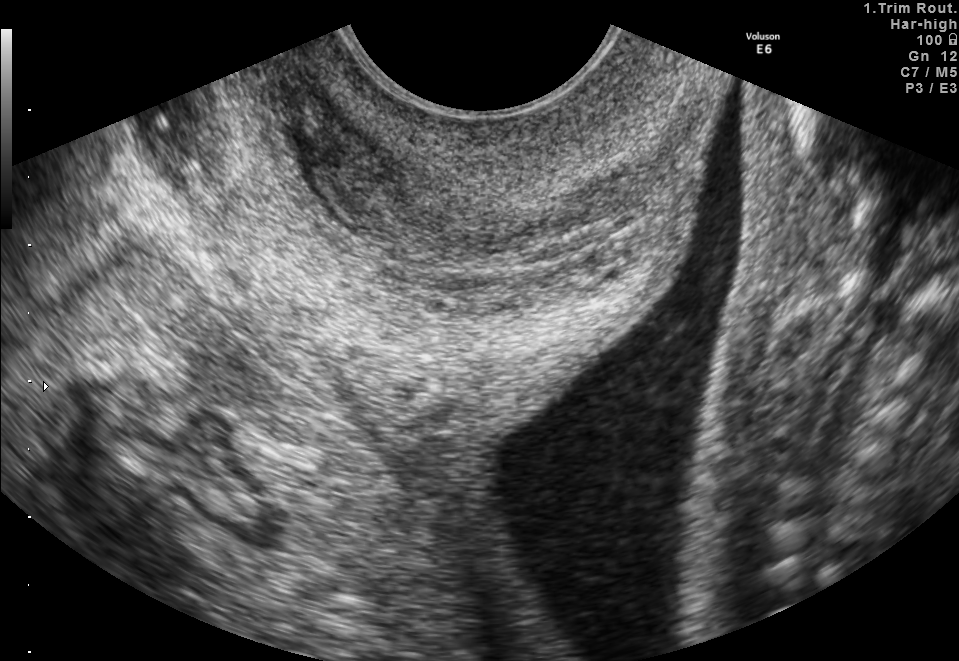
Identify the standard plane in this ultrasound image: fetal abdomen, fetal brain, fetal femur, fetal thorax, maternal cervix, or other. If it's fetal brain and one of the three standard brain planes (trans-thalamic, trans-cerebellum, trans-ventricular), name which.

Maternal cervix